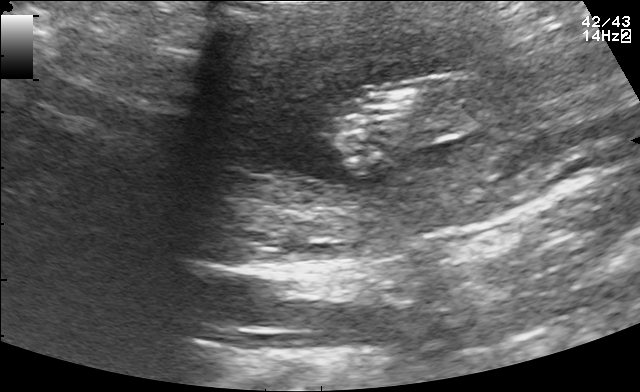
This is a 2D ultrasound frame. Does it show fetal abdomen, fetal brain, fetal femur, fetal thorax, maternal cervix, or other? If it's fetal brain and one of the three standard brain planes (trans-thalamic, trans-cerebellum, trans-ventricular), name which.

Other